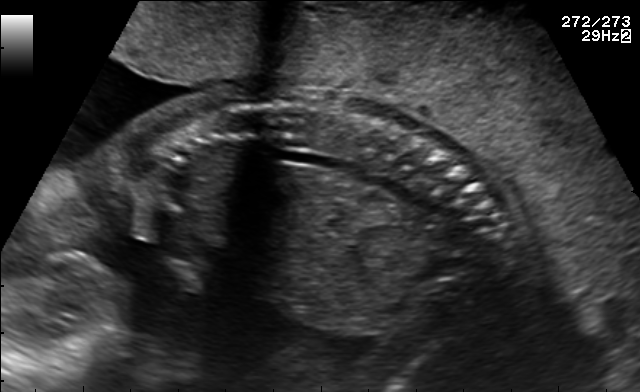
Identify the standard plane in this ultrasound image: fetal abdomen, fetal brain, fetal femur, fetal thorax, maternal cervix, or other. If it's fetal brain and one of the three standard brain planes (trans-thalamic, trans-cerebellum, trans-ventricular), name which.

Other